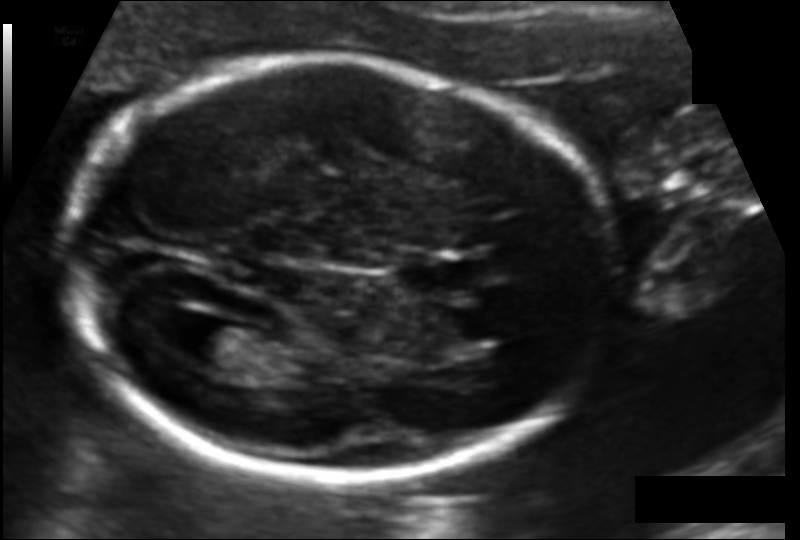
Fetal head ultrasound. Image width: 91.0 mm. Locate the cavum septum pellucidum.

CSP: [398,255,466,296]